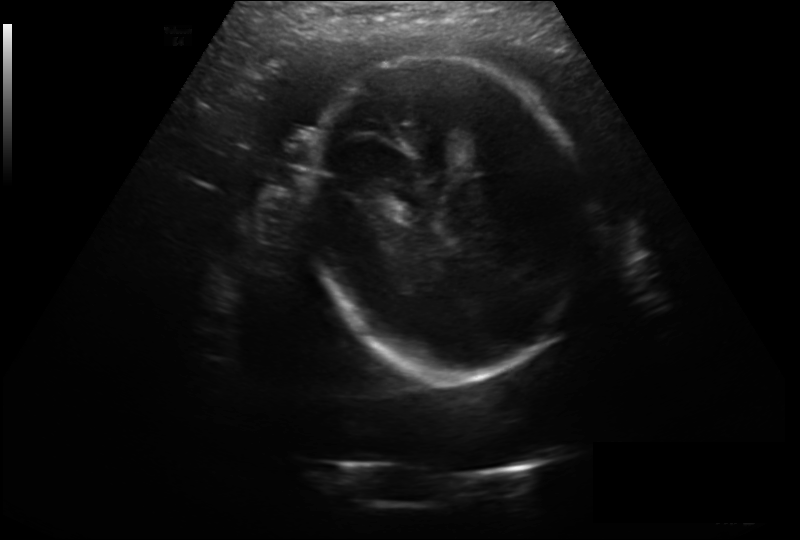
Fetal head ultrasound. Image width: 197.0 mm. Where is the fetal head?

Head bounding box: [308,58,589,379]